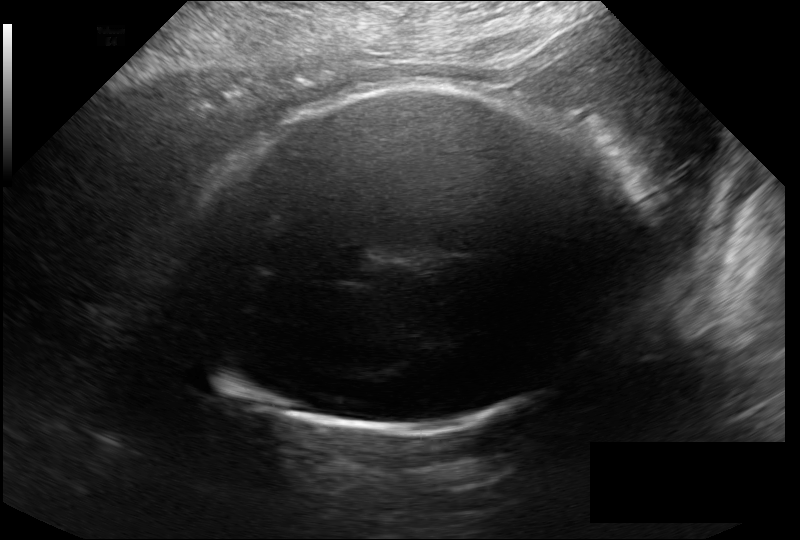
Estimate the fetal head circumference from this 2D ultrasound. Image width: 196.8 mm.

Head circumference: 315.2 mm.